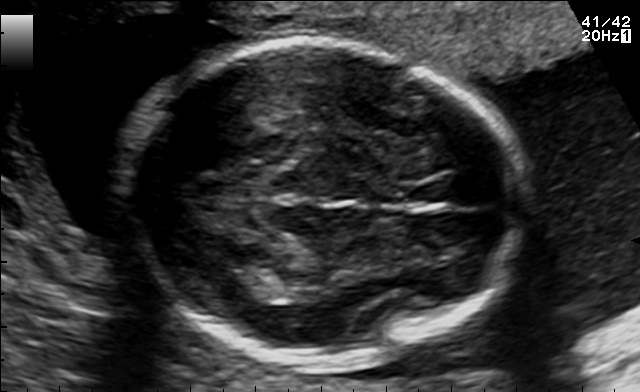
In this fetal brain, trans-thalamic plane, give the bounding box of the fetal head.

[119,44,524,362]